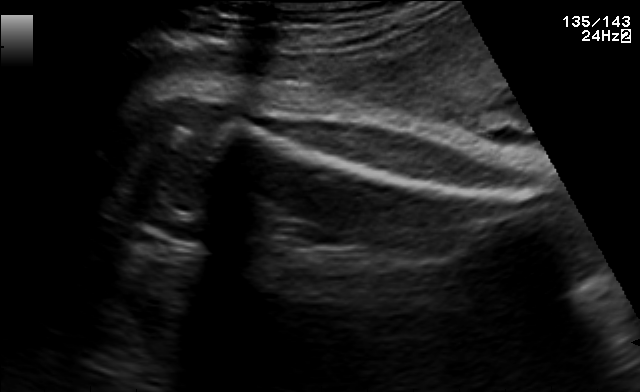
Which standard ultrasound plane is shown: fetal abdomen, fetal brain, fetal femur, fetal thorax, maternal cervix, or other? If it's fetal brain and one of the three standard brain planes (trans-thalamic, trans-cerebellum, trans-ventricular), name which.

Fetal femur